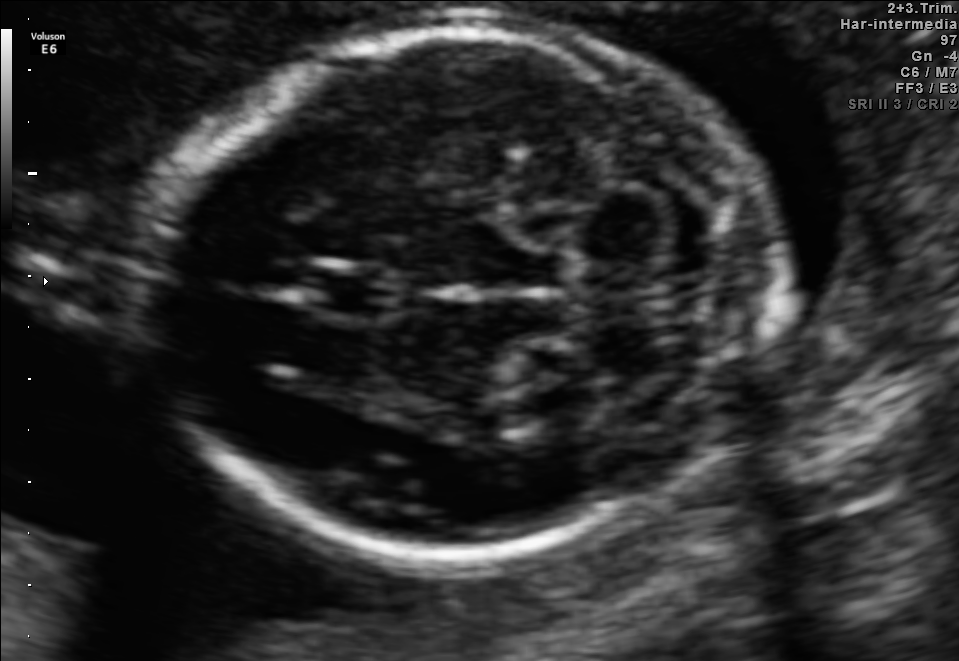
In this fetal brain, trans-cerebellum plane, give the bounding box of the cavum septum pellucidum.

[300,261,398,326]